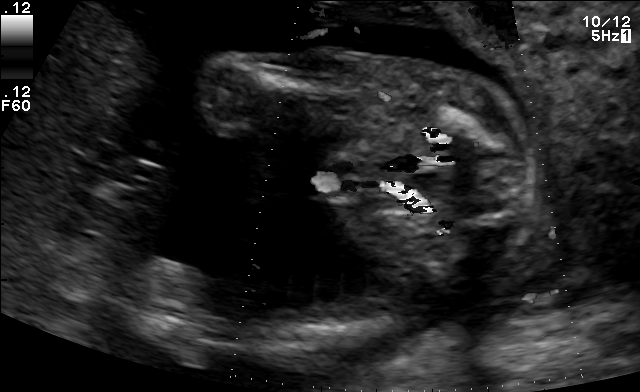
Identify the standard plane in this ultrasound image: fetal abdomen, fetal brain, fetal femur, fetal thorax, maternal cervix, or other. If it's fetal brain and one of the three standard brain planes (trans-thalamic, trans-cerebellum, trans-ventricular), name which.

Other